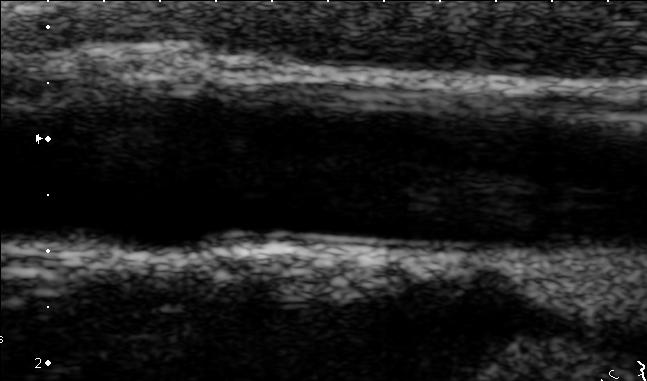
Identify the standard plane in this ultrasound image: fetal abdomen, fetal brain, fetal femur, fetal thorax, maternal cervix, or other. If it's fetal brain and one of the three standard brain planes (trans-thalamic, trans-cerebellum, trans-ventricular), name which.

Other